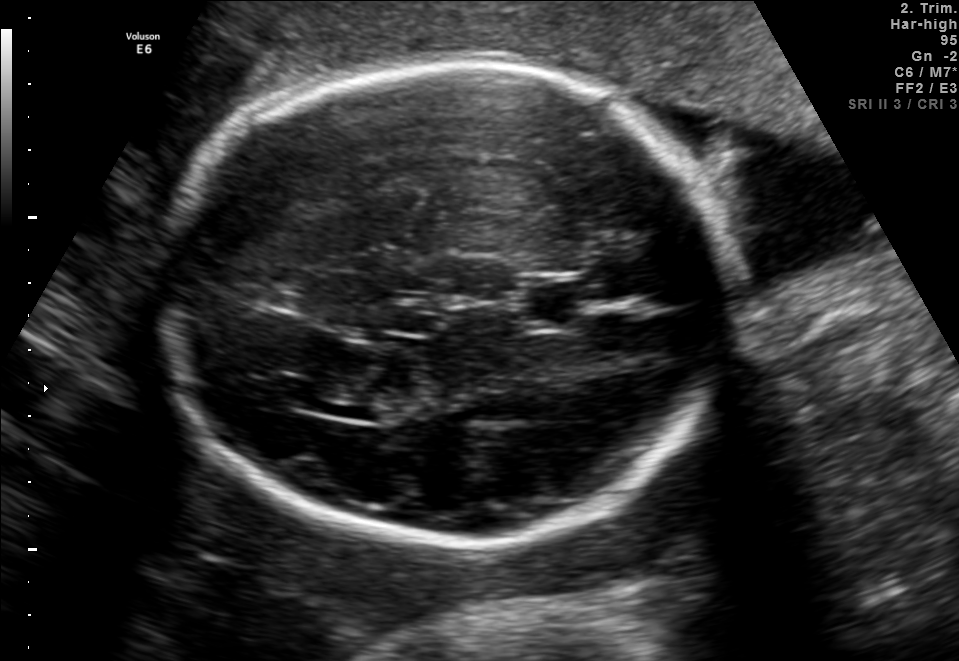
Fetal brain, trans-thalamic plane. Where is the lateral ventricle?

Lateral ventricle bounding box: [281,377,386,423]